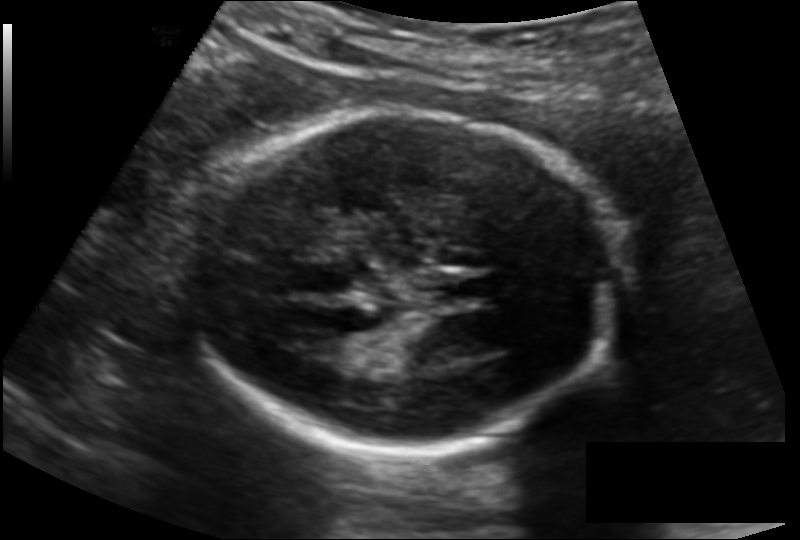
Fetal head ultrasound. Image width: 107.6 mm. Locate the fetal head and, if visible, the cavum septum pellucidum (CSP) and lateral ventricle (LV). Give bounding boxes as [x1,y1,x2,y2].

Head: [191,112,626,454]